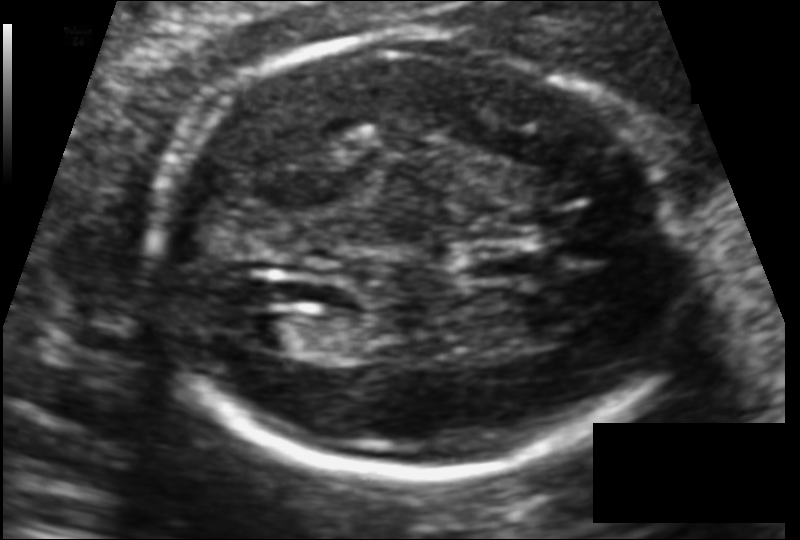
In this fetal head ultrasound, give the bounding box of the fetal head. Image width: 88.1 mm.

[146,33,689,477]